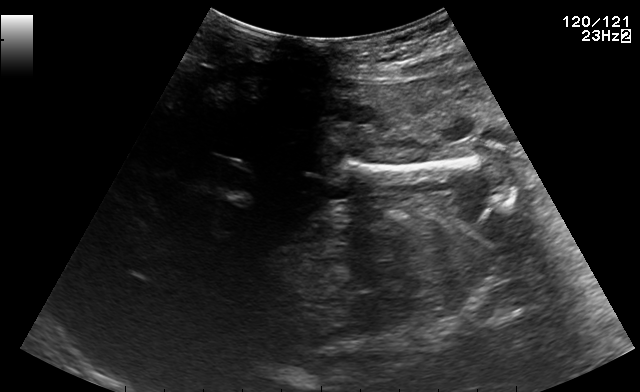
Identify the standard plane in this ultrasound image: fetal abdomen, fetal brain, fetal femur, fetal thorax, maternal cervix, or other. If it's fetal brain and one of the three standard brain planes (trans-thalamic, trans-cerebellum, trans-ventricular), name which.

Fetal femur